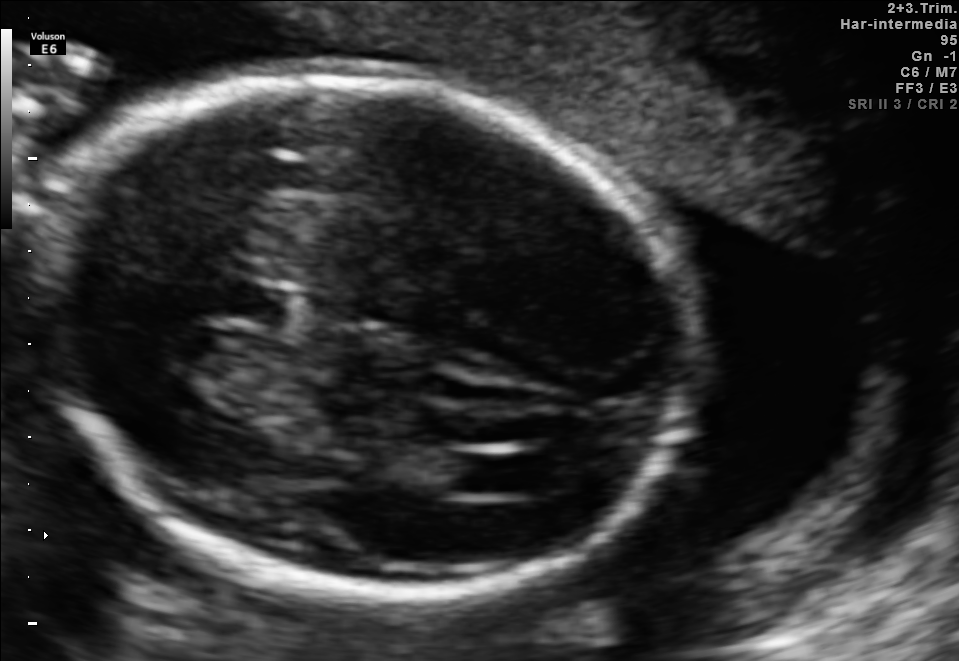
Fetal brain, trans-ventricular plane. Where is the fetal head?

Head bounding box: [29,62,704,607]